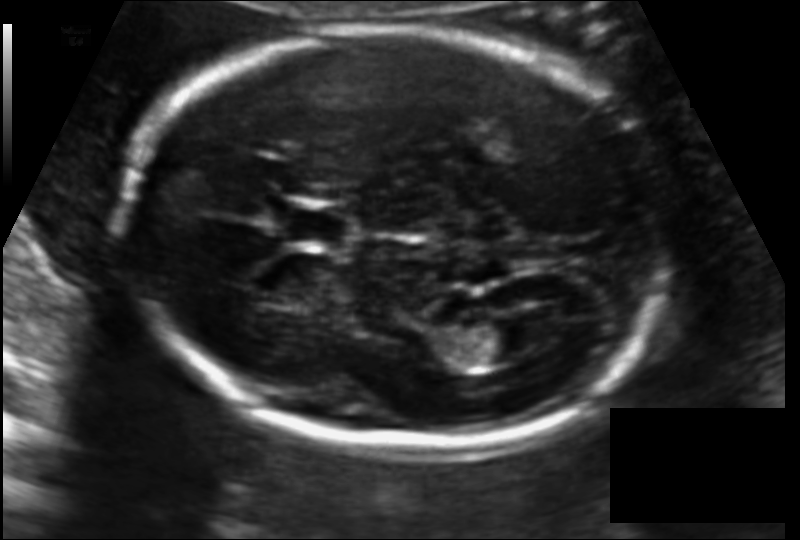
Estimate the fetal head circumference from this 2D ultrasound. Image width: 95.2 mm.

Head circumference: 186.3 mm.